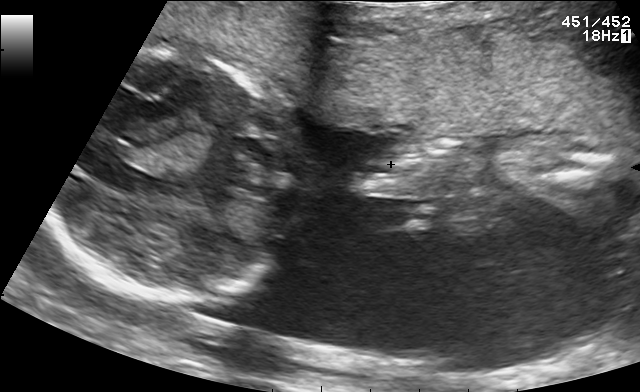
Classify this ultrasound image as one of these — fetal abdomen, fetal brain, fetal femur, fetal thorax, maternal cervix, or other. If it's fetal brain and one of the three standard brain planes (trans-thalamic, trans-cerebellum, trans-ventricular), name which.

Other